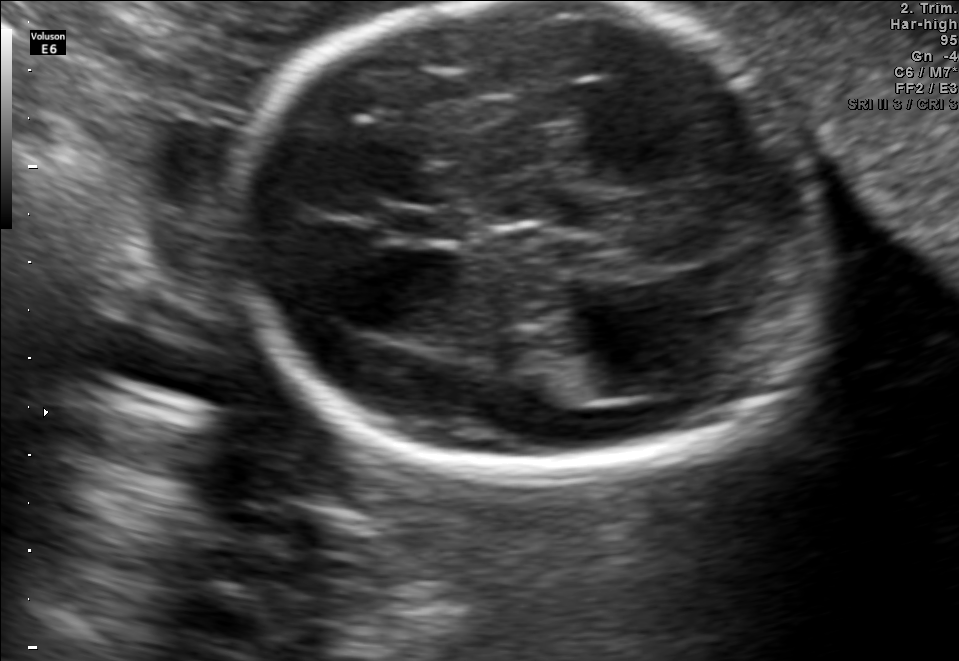
Identify the standard plane in this ultrasound image: fetal abdomen, fetal brain, fetal femur, fetal thorax, maternal cervix, or other. If it's fetal brain and one of the three standard brain planes (trans-thalamic, trans-cerebellum, trans-ventricular), name which.

Fetal brain (trans-thalamic plane)